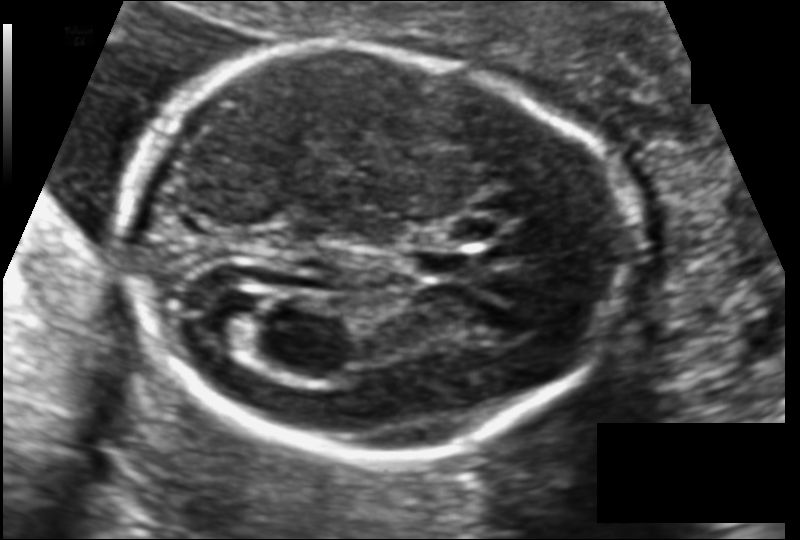
Fetal head ultrasound. Image width: 93.1 mm. Locate the fetal head.

Head: [123,49,622,458]